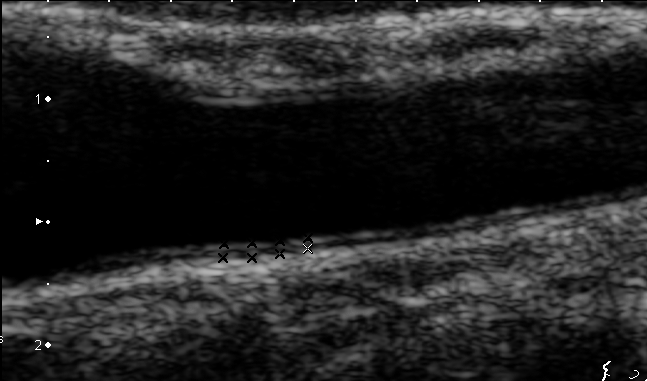
Classify this ultrasound image as one of these — fetal abdomen, fetal brain, fetal femur, fetal thorax, maternal cervix, or other. If it's fetal brain and one of the three standard brain planes (trans-thalamic, trans-cerebellum, trans-ventricular), name which.

Other